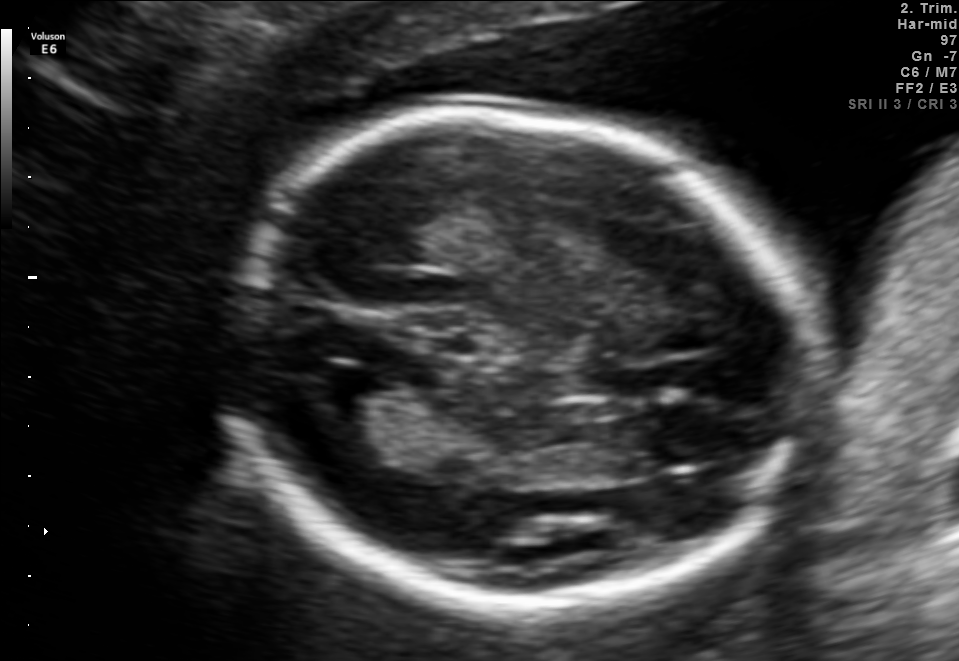
Fetal brain, trans-thalamic plane. Locate the fetal head and, if visible, the cavum septum pellucidum (CSP) and lateral ventricle (LV). Give bounding boxes as [x1,y1,x2,y2].

Head: [218,113,815,600]
Lateral ventricle: [294,346,395,434]